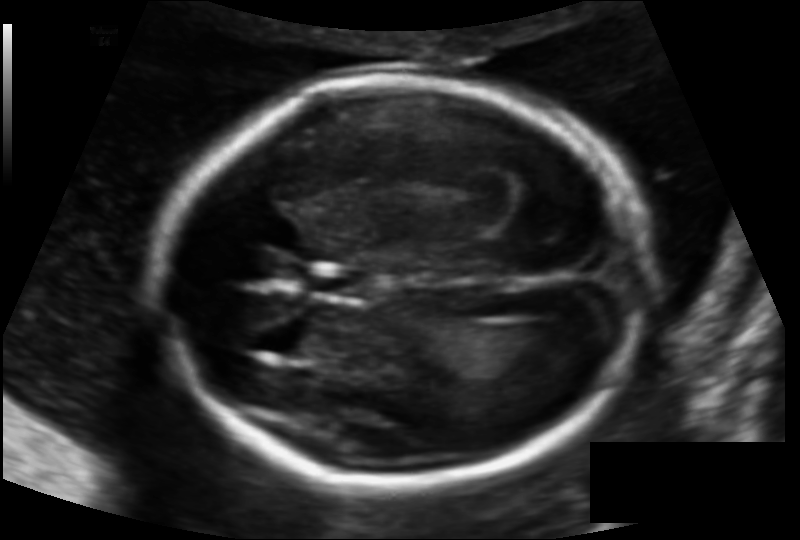
Estimate the fetal head circumference from this 2D ultrasound.

Head circumference: 177.1 mm (image width 97.8 mm).